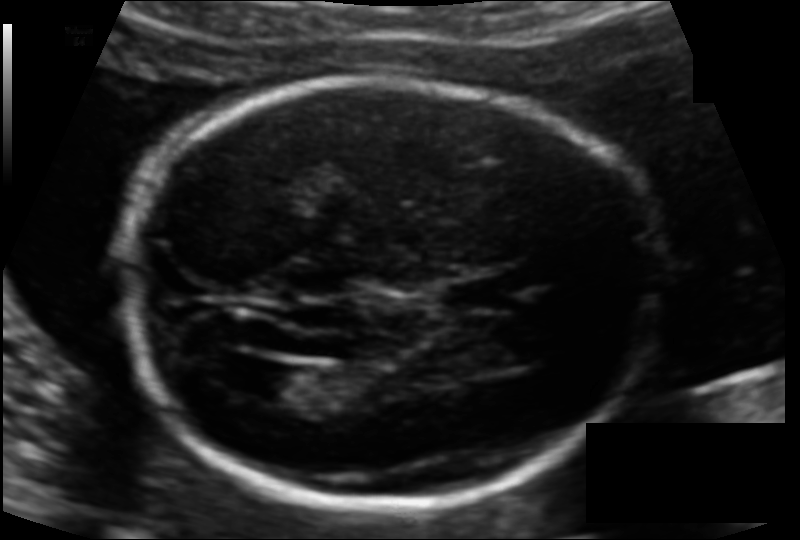
Estimate the fetal head circumference from this 2D ultrasound.

Head circumference: 176.2 mm (image width 90.3 mm).